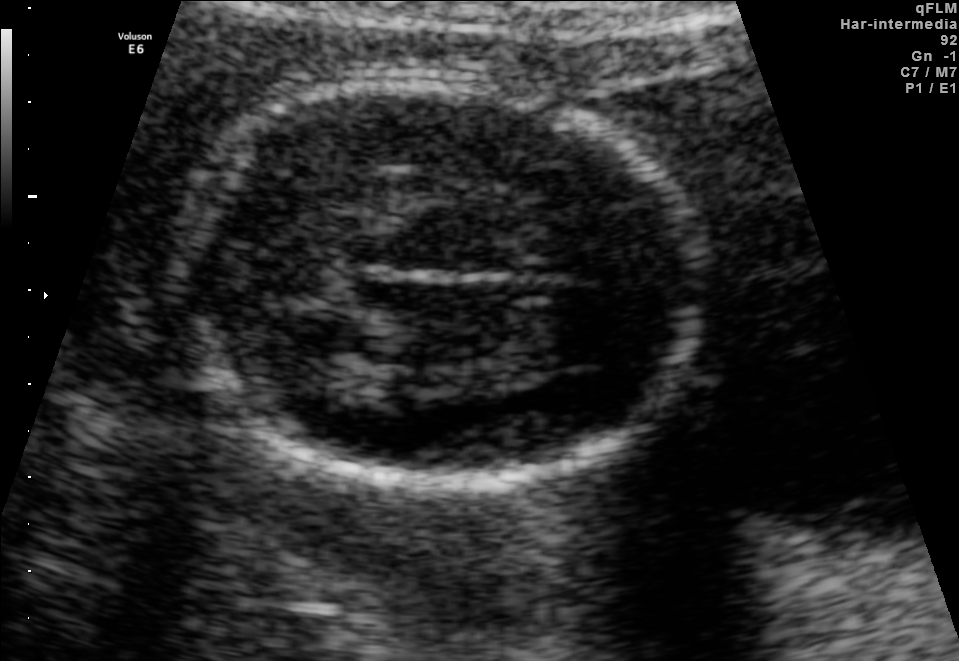
Classify this ultrasound image as one of these — fetal abdomen, fetal brain, fetal femur, fetal thorax, maternal cervix, or other. If it's fetal brain and one of the three standard brain planes (trans-thalamic, trans-cerebellum, trans-ventricular), name which.

Fetal brain (trans-thalamic plane)